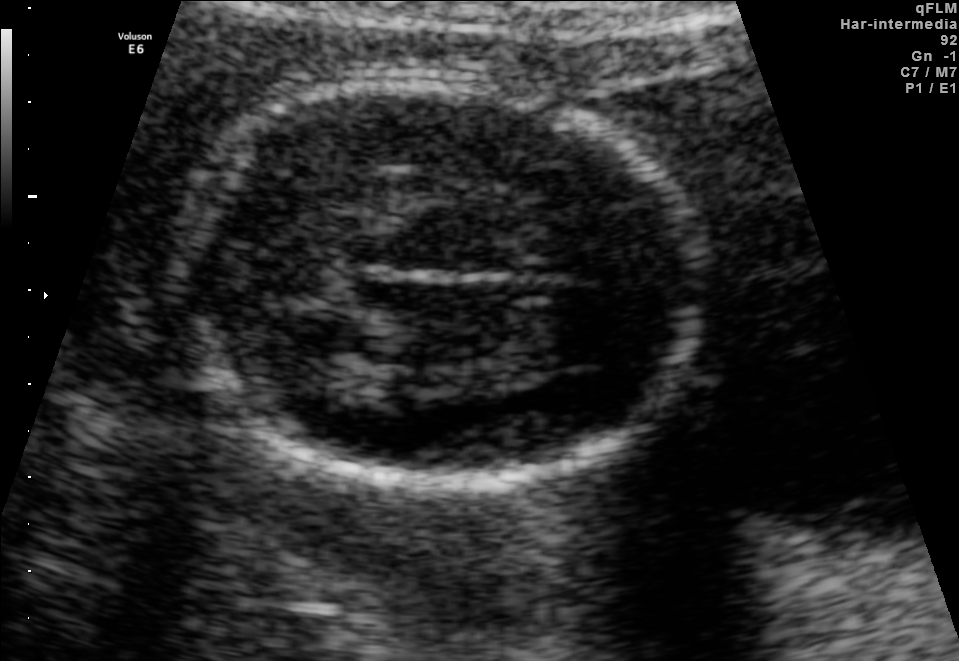
In this fetal brain, trans-thalamic plane, give bounding boxes for the head outline, cavum septum pellucidum (CSP), and lateral ventricle (LV), where visible.

Head: [171,78,702,483]